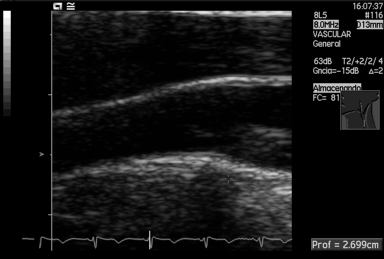
This is a 2D ultrasound frame. Does it show fetal abdomen, fetal brain, fetal femur, fetal thorax, maternal cervix, or other? If it's fetal brain and one of the three standard brain planes (trans-thalamic, trans-cerebellum, trans-ventricular), name which.

Other